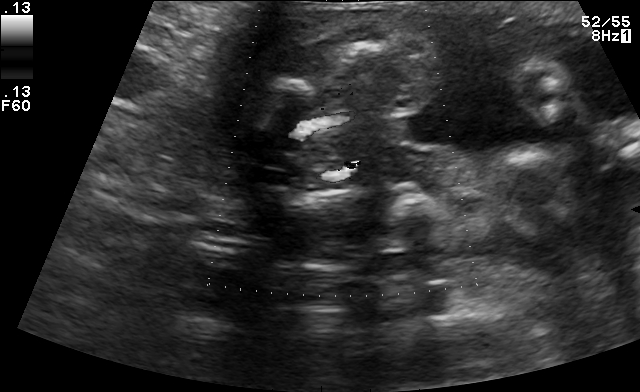
Classify this ultrasound image as one of these — fetal abdomen, fetal brain, fetal femur, fetal thorax, maternal cervix, or other. If it's fetal brain and one of the three standard brain planes (trans-thalamic, trans-cerebellum, trans-ventricular), name which.

Other